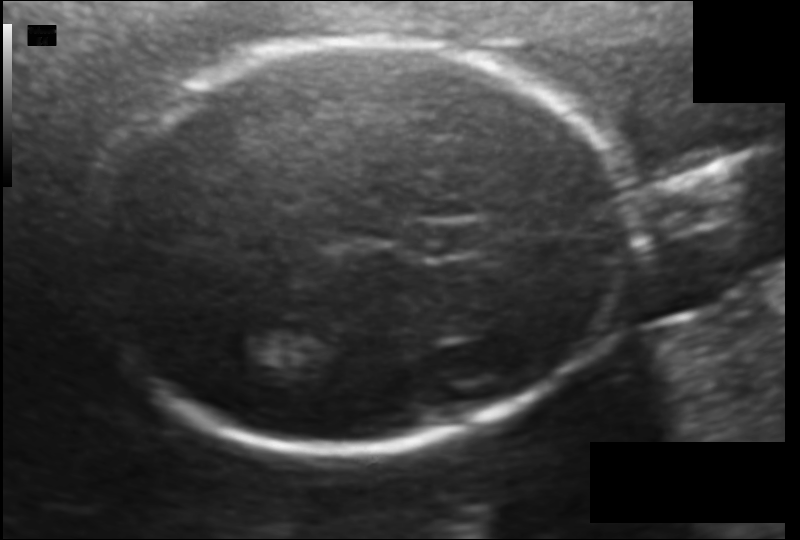
Estimate the fetal head circumference from this 2D ultrasound. Image width: 90.8 mm.

Head circumference: 176.3 mm.